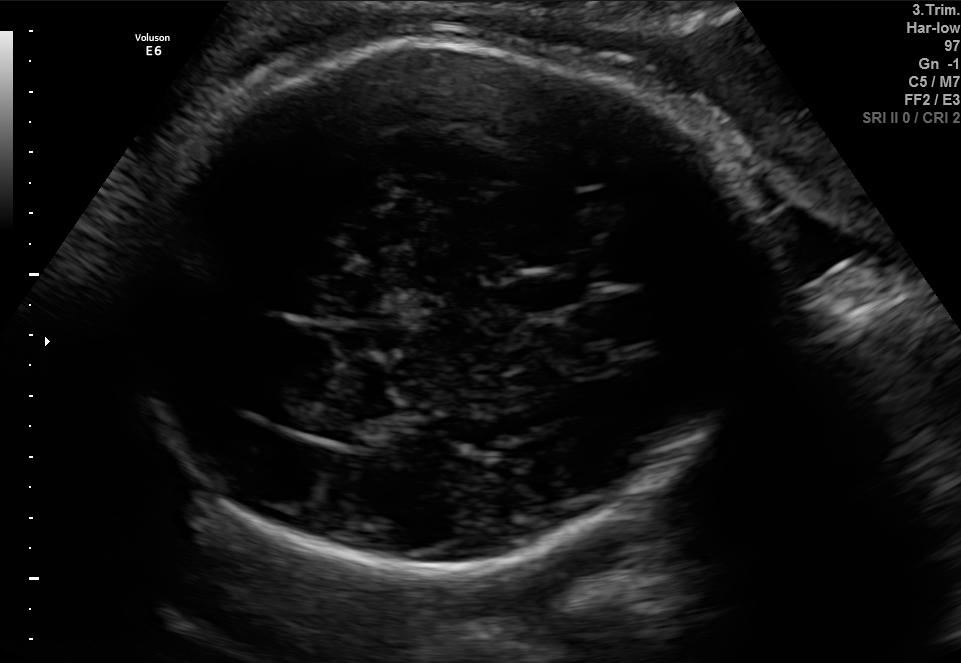
Fetal brain, trans-ventricular plane. Give [x1,y1,x2,y2] bounding boxes for each visible structure among: fetal head, CSP, LV.

Head: [108,35,781,582]